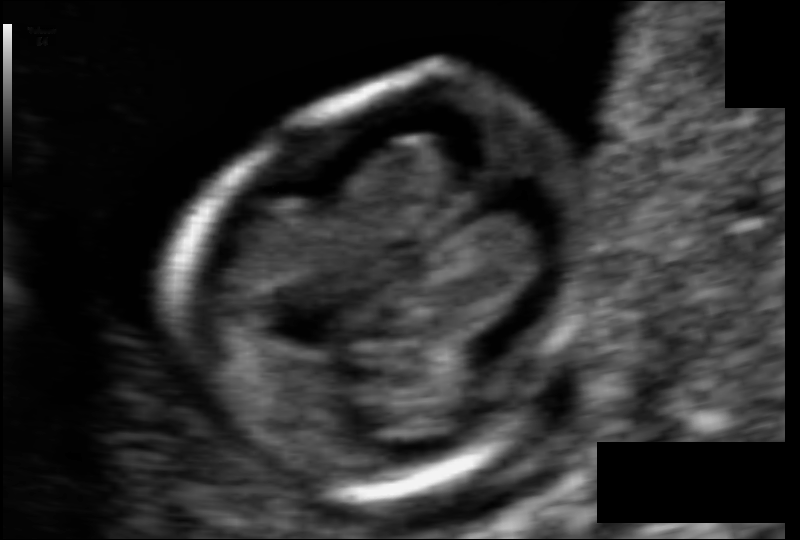
What is the fetal head circumference? Image width is 44.1 mm.

73.0 mm